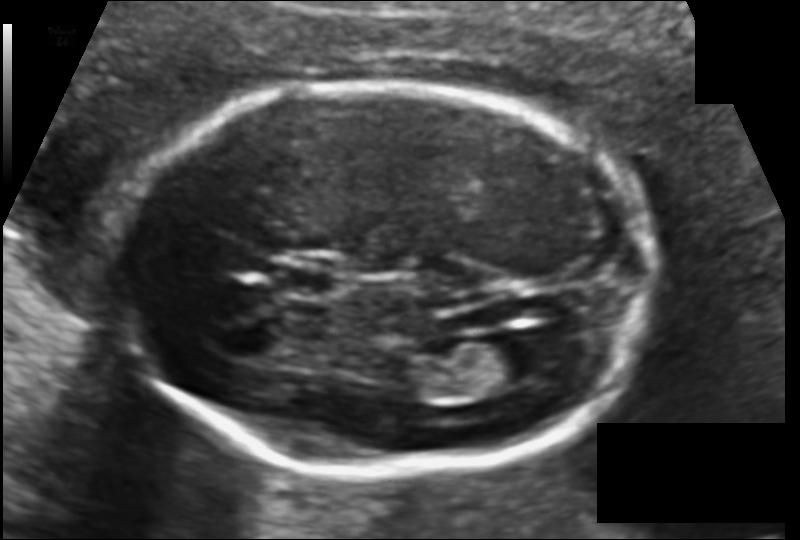
Estimate the fetal head circumference from this 2D ultrasound. Image width: 90.6 mm.

Head circumference: 171.6 mm.